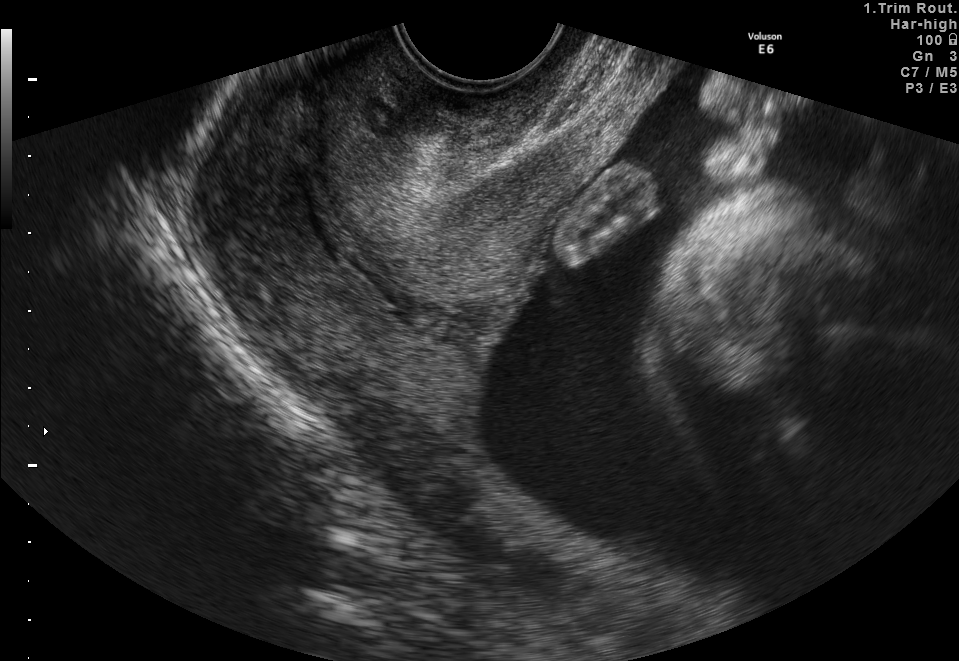
Identify the standard plane in this ultrasound image: fetal abdomen, fetal brain, fetal femur, fetal thorax, maternal cervix, or other. If it's fetal brain and one of the three standard brain planes (trans-thalamic, trans-cerebellum, trans-ventricular), name which.

Maternal cervix